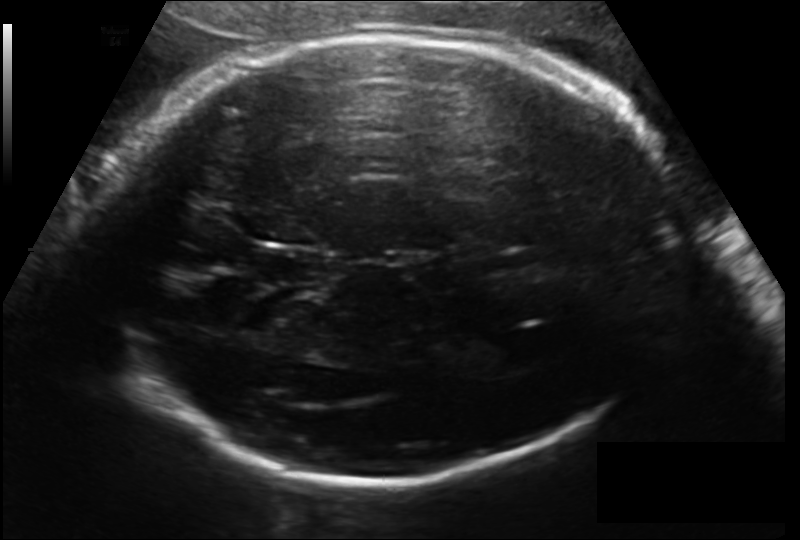
What is the fetal head circumference? Image width is 136.7 mm.

283.8 mm